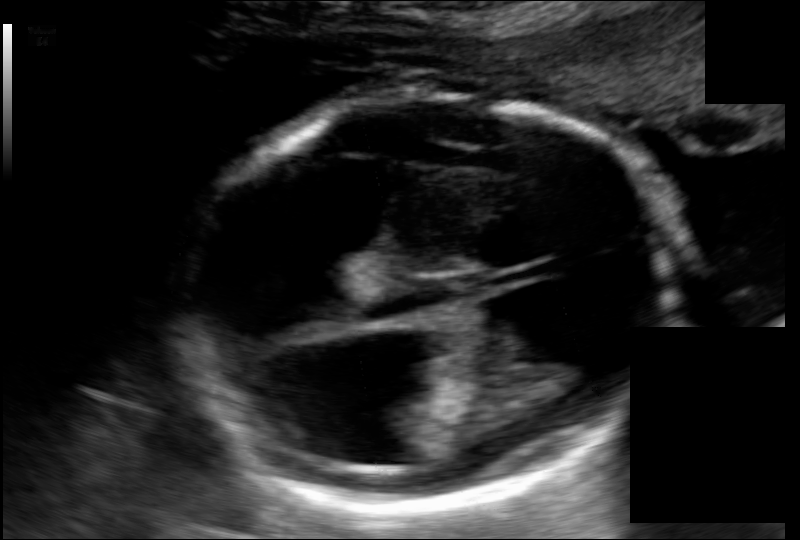
Fetal head ultrasound. Image width: 107.8 mm. Locate the fetal head.

Head: [184,91,678,512]